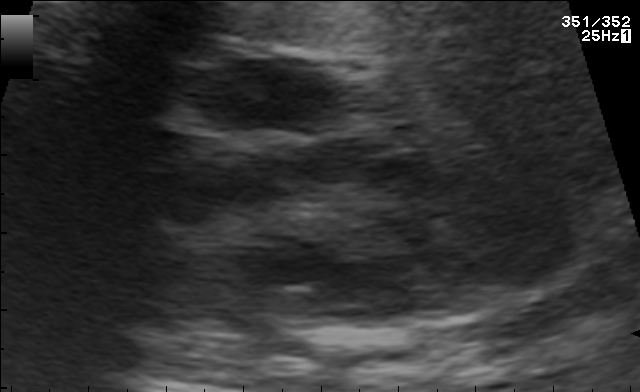
This is a 2D ultrasound frame. Does it show fetal abdomen, fetal brain, fetal femur, fetal thorax, maternal cervix, or other? If it's fetal brain and one of the three standard brain planes (trans-thalamic, trans-cerebellum, trans-ventricular), name which.

Other